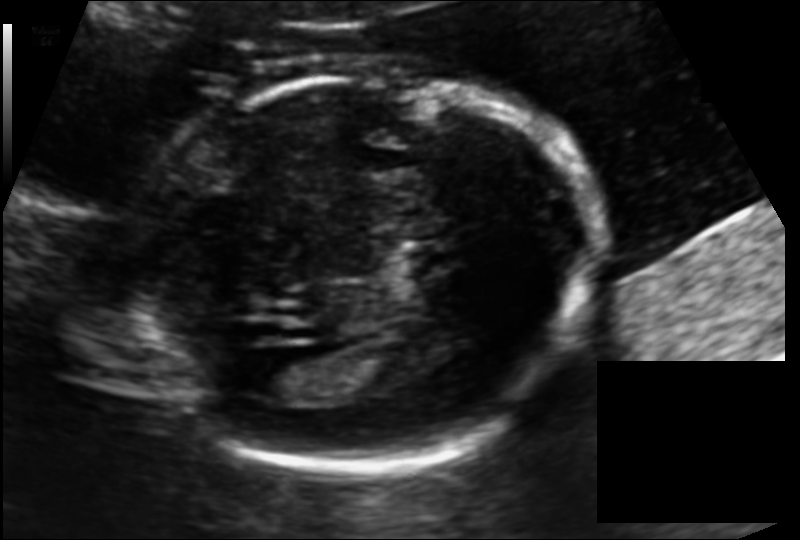
Measure the fetal head circumference shown in this ultrasound image. Image width: 99.9 mm.

Head circumference: 173.2 mm.